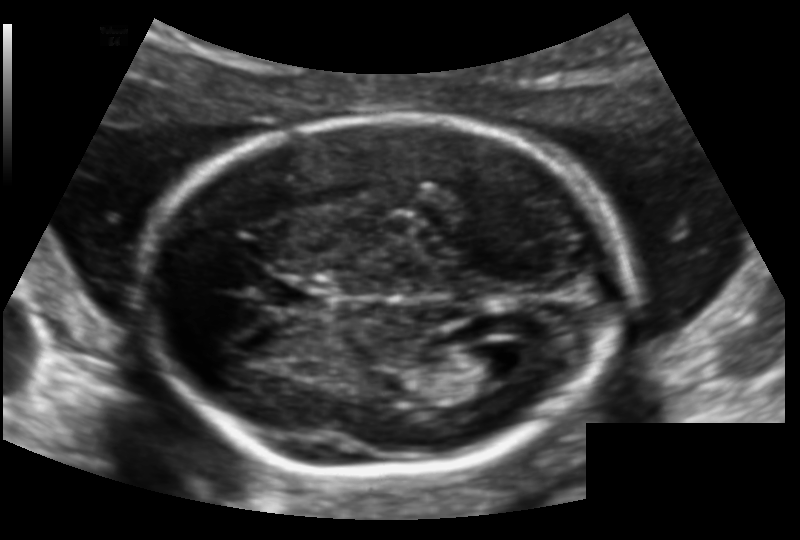
In this fetal head ultrasound, give the bounding box of the fetal head. Image width: 102.0 mm.

[145,115,623,477]